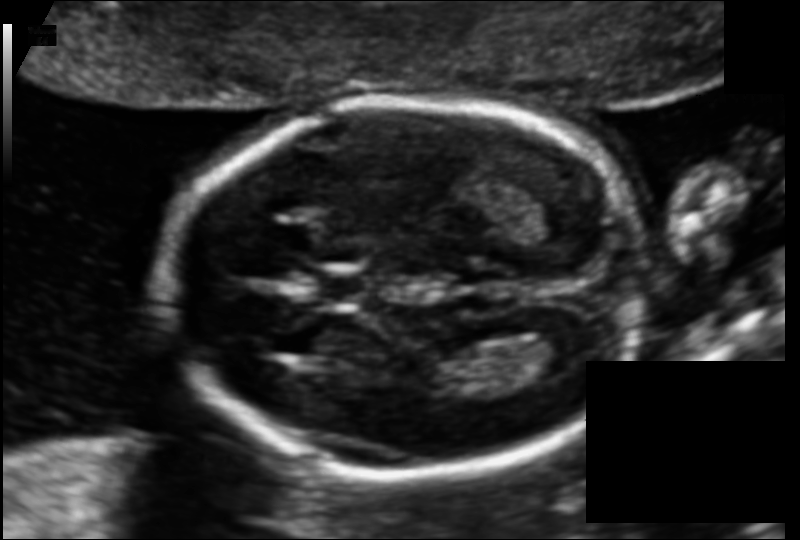
What is the fetal head circumference? Image width is 87.9 mm.

154.4 mm